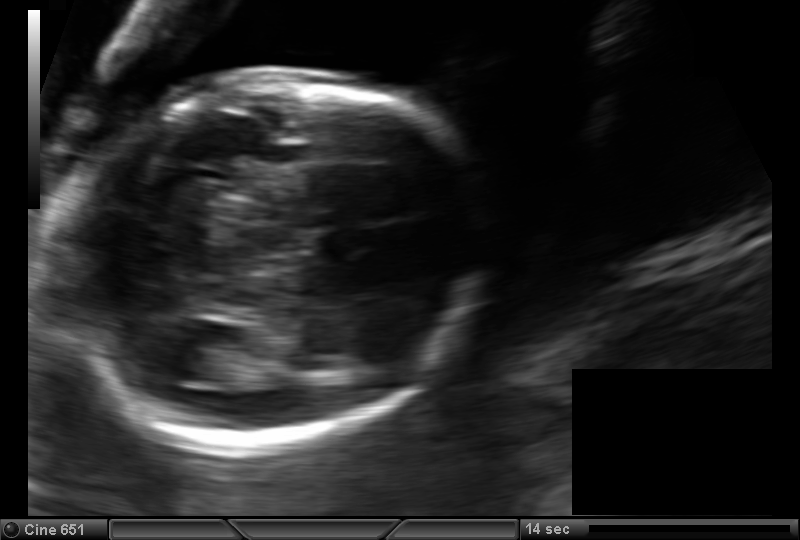
In this fetal head ultrasound, give the bounding box of the fetal head. Image width: 106.1 mm.

[56,82,482,450]